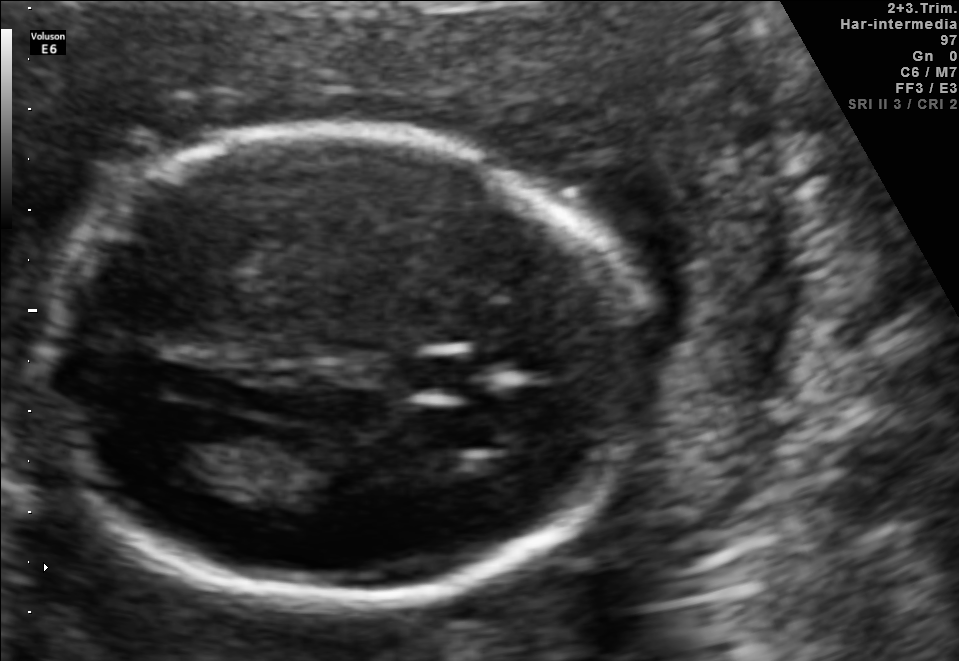
Fetal brain, trans-ventricular plane. Locate the cavum septum pellucidum.

CSP: [412,356,472,391]